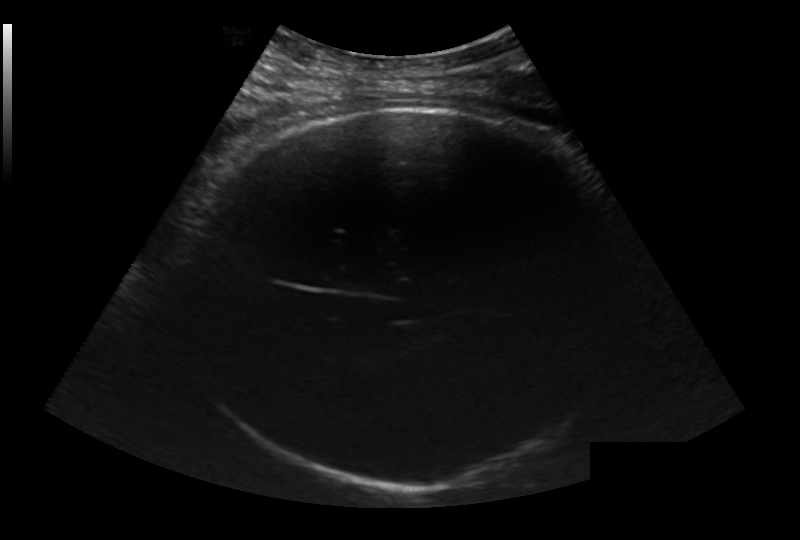
From this fetal ultrasound, estimate the head circumference (image width 188.6 mm).

Head circumference: 321.8 mm.